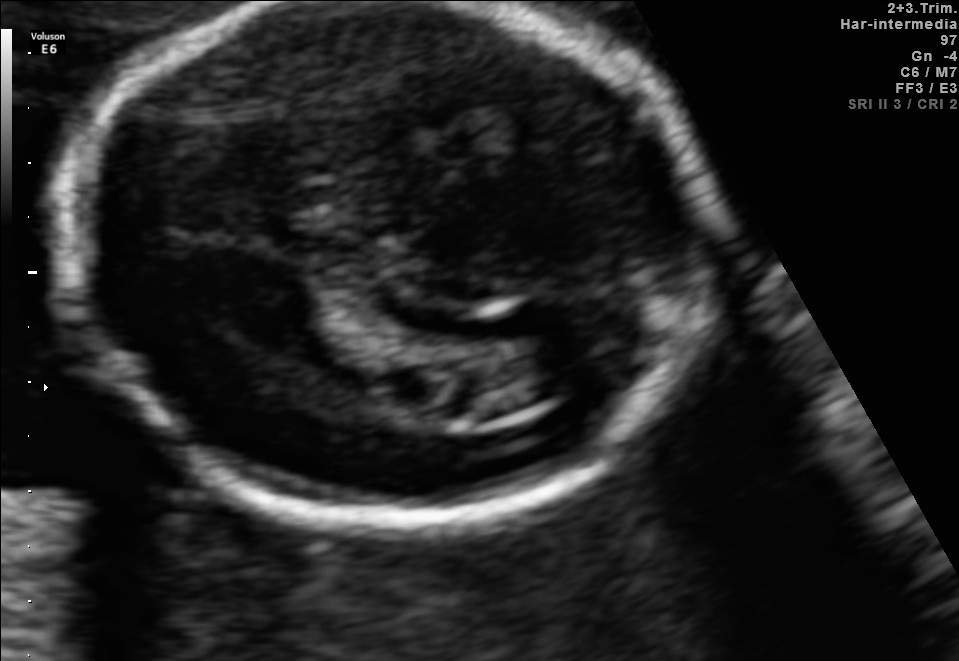
Fetal brain, trans-ventricular plane. Locate the fetal head and, if visible, the cavum septum pellucidum (CSP) and lateral ventricle (LV). Give bounding boxes as [x1,y1,x2,y2].

Head: [47,3,736,542]
Lateral ventricle: [512,330,609,407]